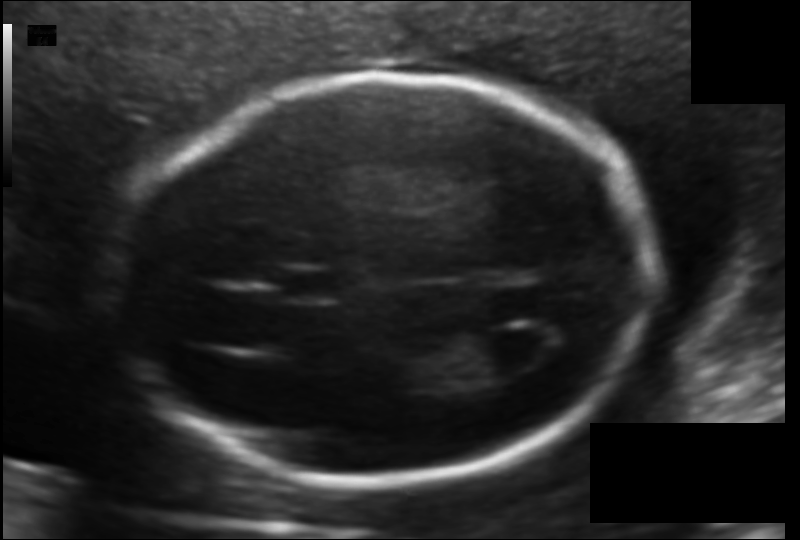
Fetal head ultrasound. Image width: 93.0 mm. Locate the fetal head.

Head: [124,76,651,484]